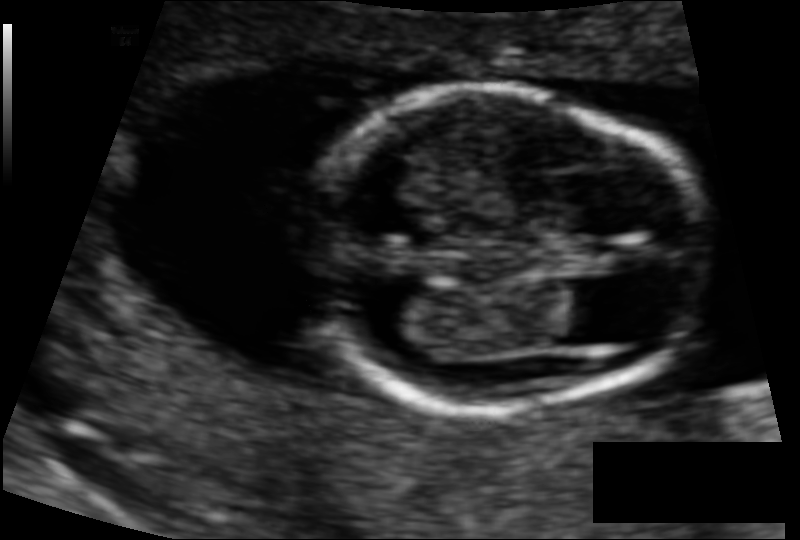
Fetal head ultrasound. Image width: 67.4 mm. Give [x1,y1,x2,y2] bounding boxes for each visible structure among: fetal head, CSP, LV.

Head: [302,88,707,409]